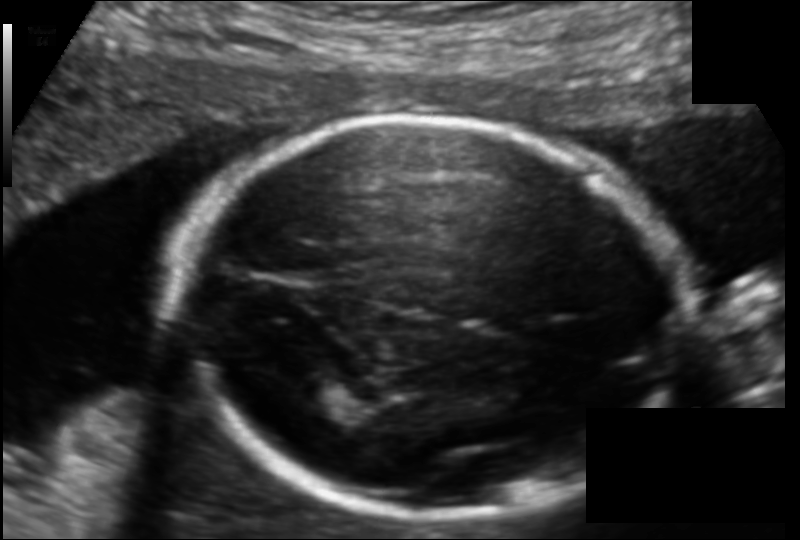
In this fetal head ultrasound, give the bounding box of the fetal head. Image width: 96.3 mm.

[176,119,686,517]